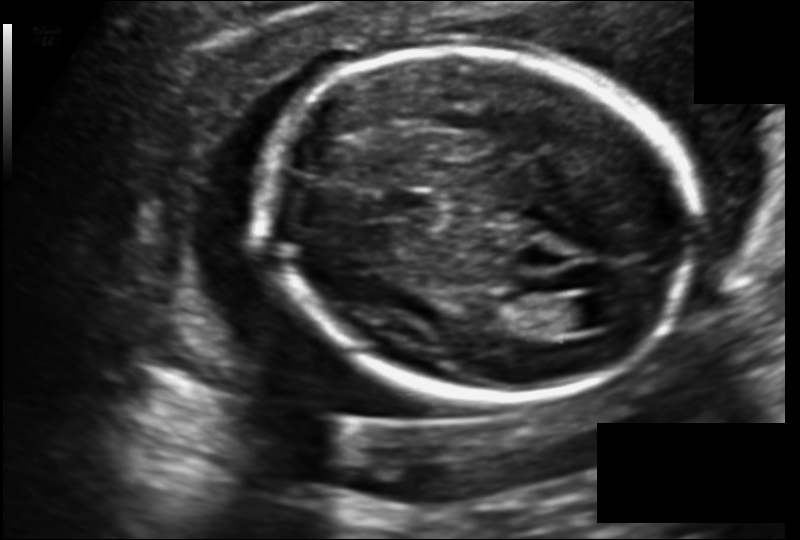
In this fetal head ultrasound, give bounding boxes for the head outline, cavum septum pellucidum (CSP), and lateral ventricle (LV), where visible. Image width: 111.6 mm.

Head: [263,47,692,398]
CSP: [386,191,439,220]
Lateral ventricle: [544,294,605,336]